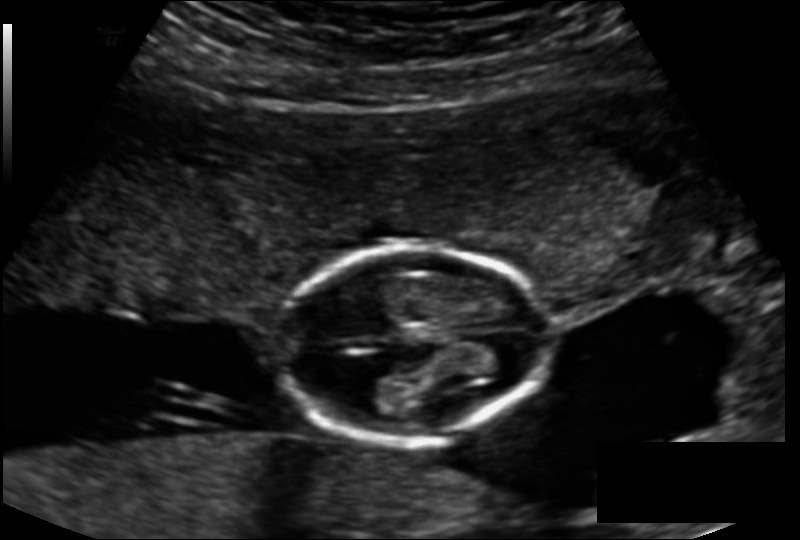
Fetal head ultrasound. Image width: 114.3 mm. Locate the fetal head and, if visible, the cavum septum pellucidum (CSP) and lateral ventricle (LV). Give bounding boxes as [x1,y1,x2,y2].

Head: [277,247,546,440]